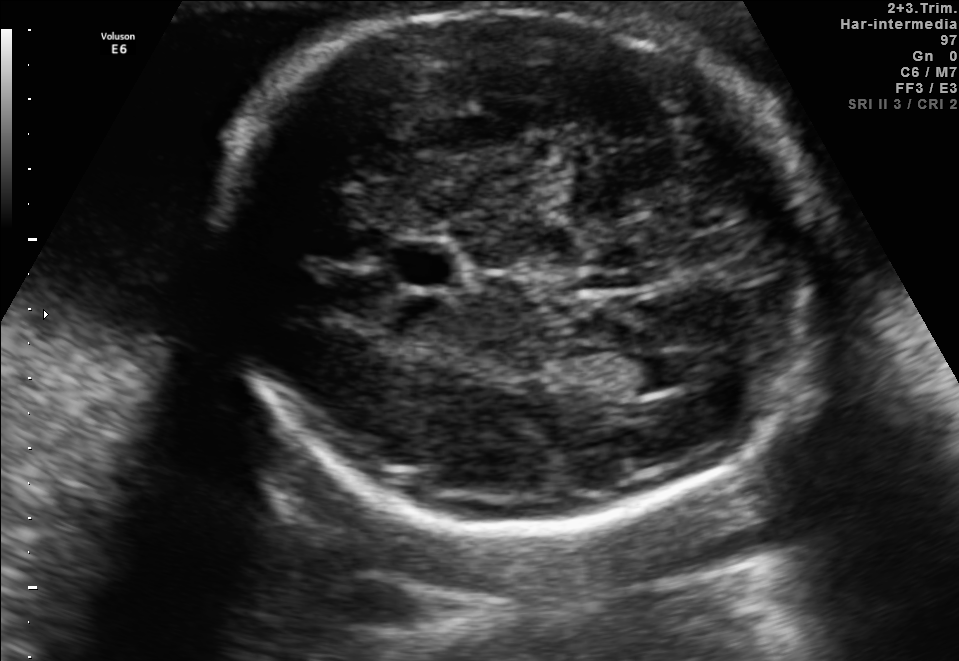
Fetal brain, trans-ventricular plane. Where is the fetal head?

Head bounding box: [184,2,853,539]